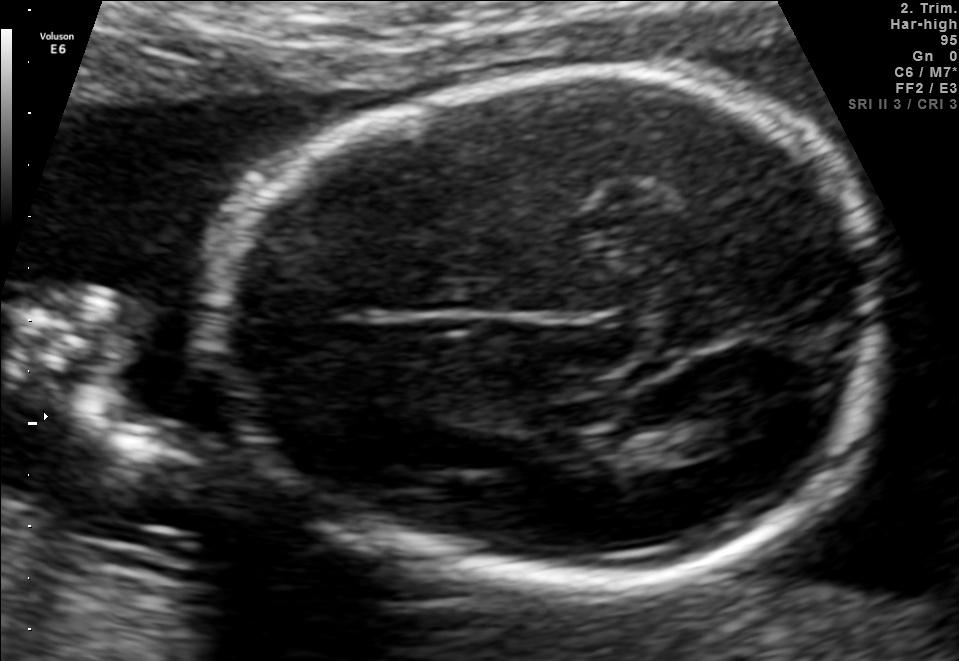
Fetal brain, trans-thalamic plane. Give [x1,y1,x2,y2] bounding boxes for each visible structure among: fetal head, CSP, LV.

Head: [215,73,890,588]
Lateral ventricle: [660,394,766,466]